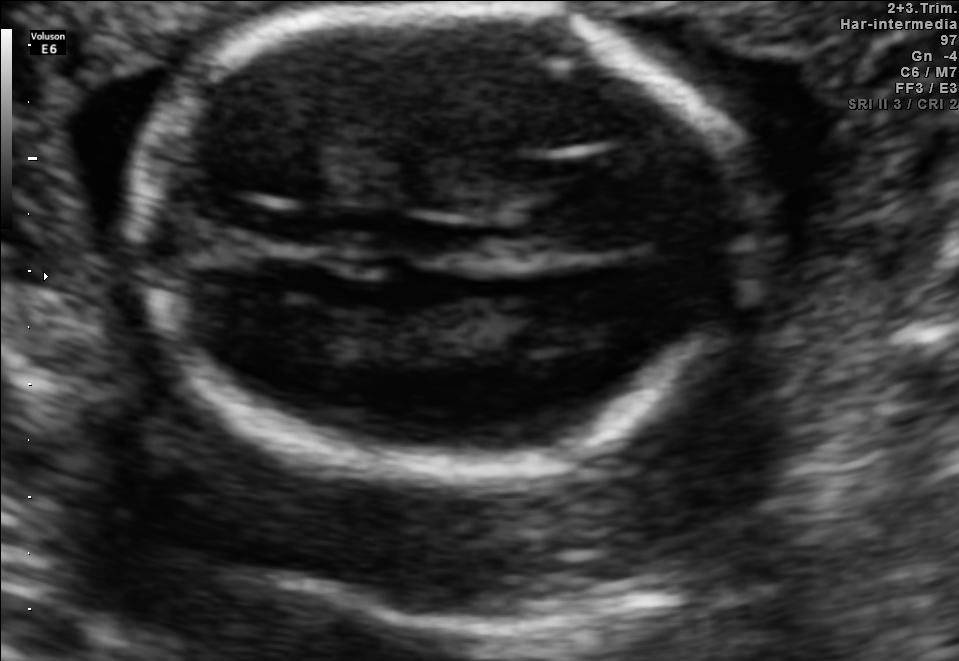
Identify the standard plane in this ultrasound image: fetal abdomen, fetal brain, fetal femur, fetal thorax, maternal cervix, or other. If it's fetal brain and one of the three standard brain planes (trans-thalamic, trans-cerebellum, trans-ventricular), name which.

Fetal brain (trans-thalamic plane)